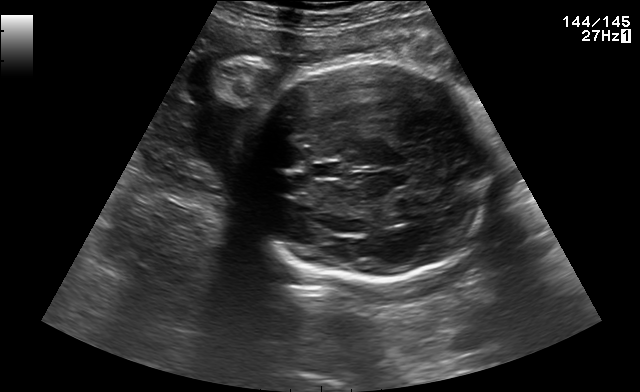
Fetal brain, trans-thalamic plane. Where is the cavum septum pellucidum?

CSP bounding box: [312,161,344,179]